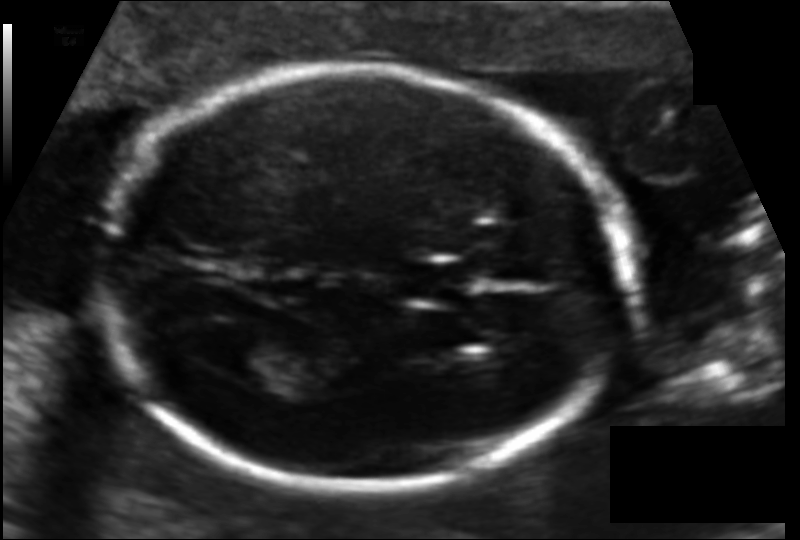
In this fetal head ultrasound, give the bounding box of the cavum septum pellucidum. Image width: 91.0 mm.

[402,257,475,305]